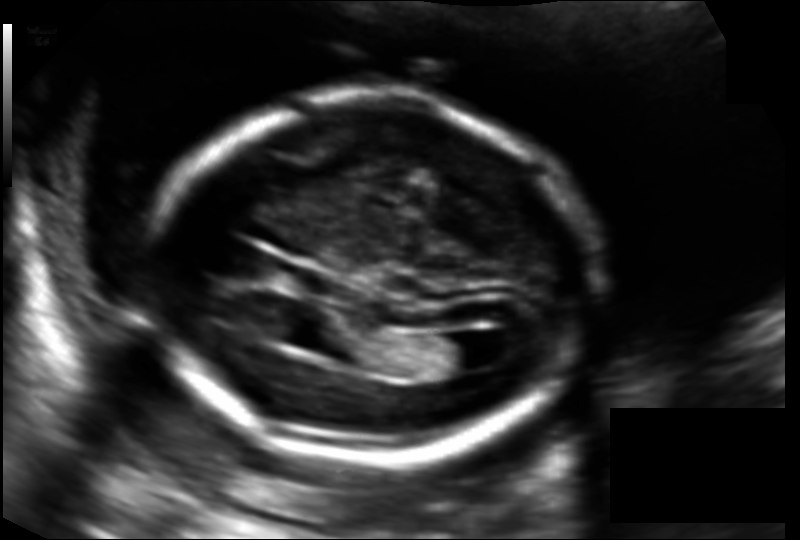
In this fetal head ultrasound, give the bounding box of the fetal head. Image width: 104.2 mm.

[151,97,591,461]